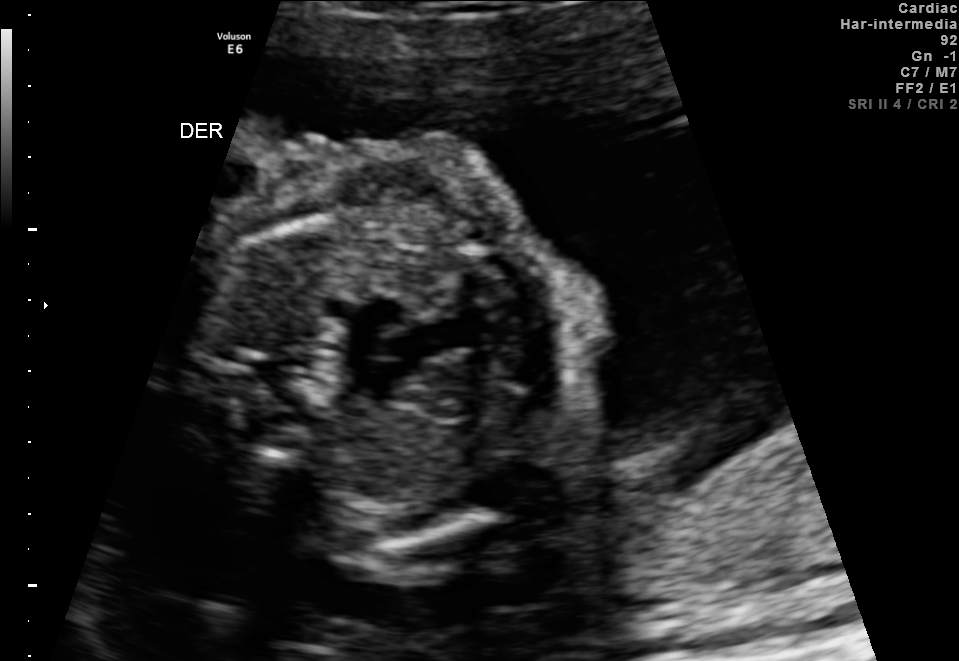
Classify this ultrasound image as one of these — fetal abdomen, fetal brain, fetal femur, fetal thorax, maternal cervix, or other. If it's fetal brain and one of the three standard brain planes (trans-thalamic, trans-cerebellum, trans-ventricular), name which.

Other